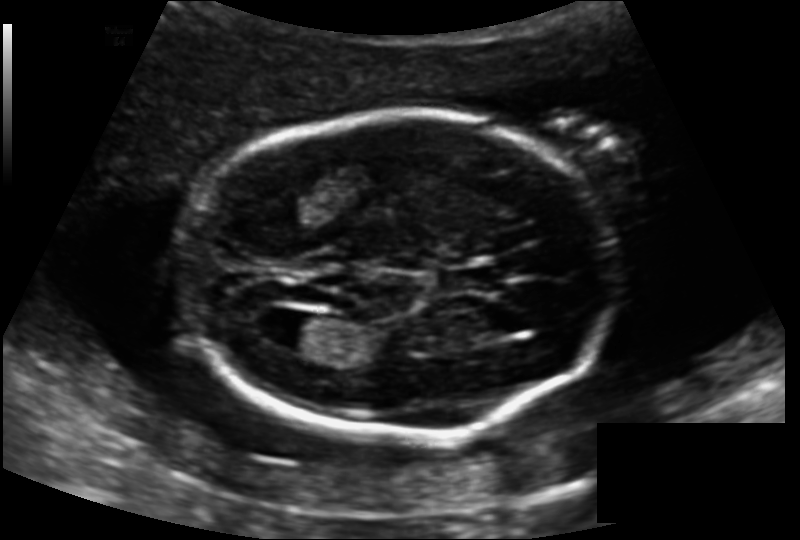
Fetal head ultrasound. Image width: 111.5 mm. Locate the fetal head and, if visible, the cavum septum pellucidum (CSP) and lateral ventricle (LV). Give bounding boxes as [x1,y1,x2,y2].

Head: [183,112,614,435]
CSP: [441,264,501,296]
Lateral ventricle: [267,311,331,355]